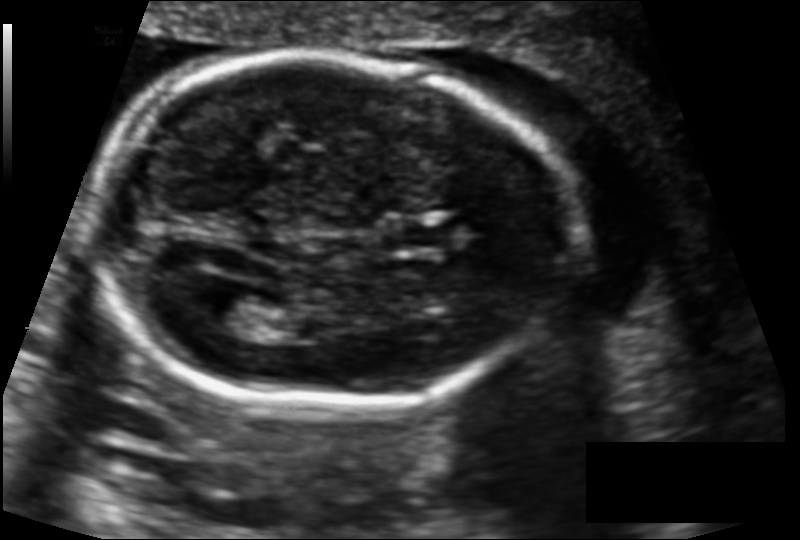
Fetal head ultrasound. Image width: 97.4 mm. Locate the fetal head.

Head: [91,55,576,407]